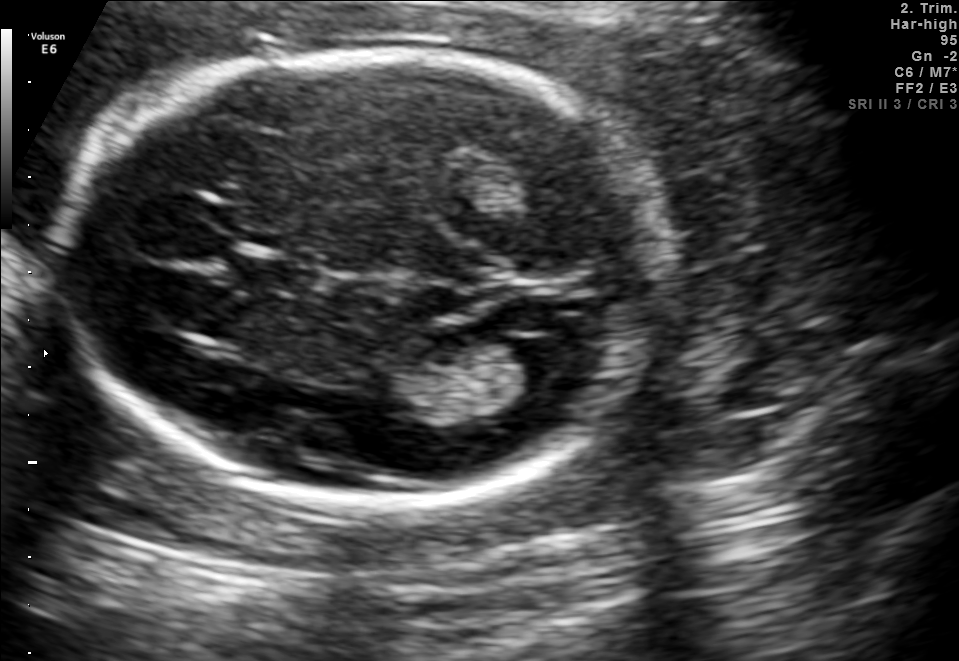
Fetal brain, trans-ventricular plane. Locate the cavum septum pellucidum.

CSP: [225,248,325,299]